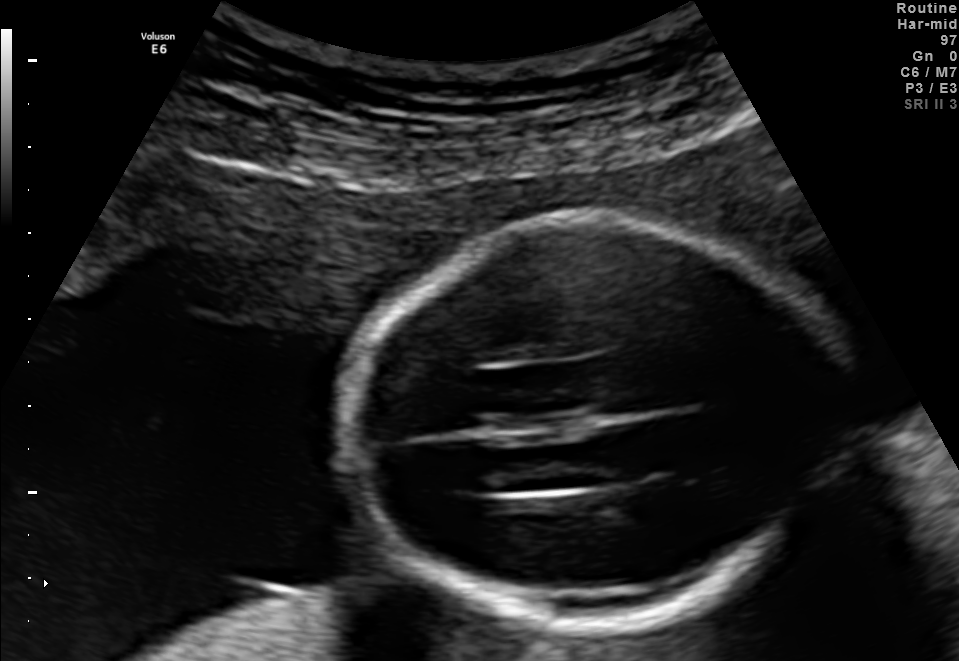
Fetal brain, trans-thalamic plane. Give [x1,y1,x2,y2] bounding boxes for each visible structure among: fetal head, CSP, LV.

Head: [340,215,845,624]